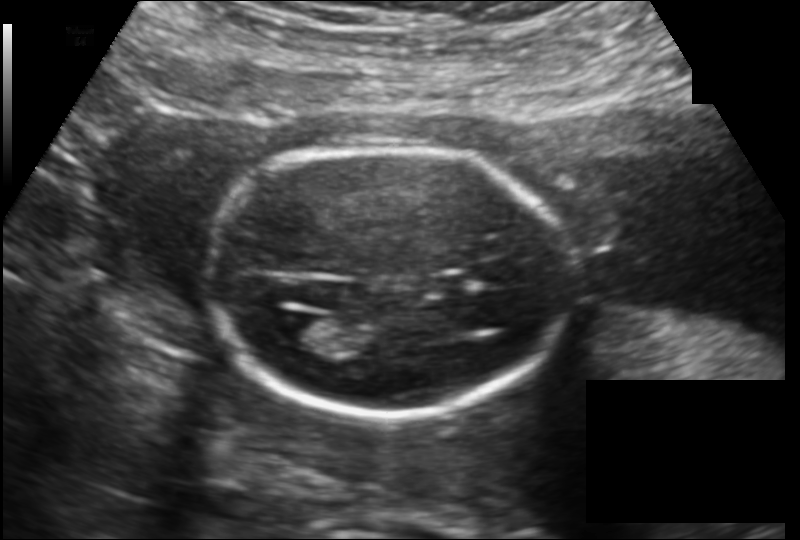
Fetal head ultrasound. Image width: 119.1 mm. Locate the fetal head and, if visible, the cavum septum pellucidum (CSP) and lateral ventricle (LV). Give bounding boxes as [x1,y1,x2,y2].

Head: [206,149,571,416]
Lateral ventricle: [272,310,326,347]